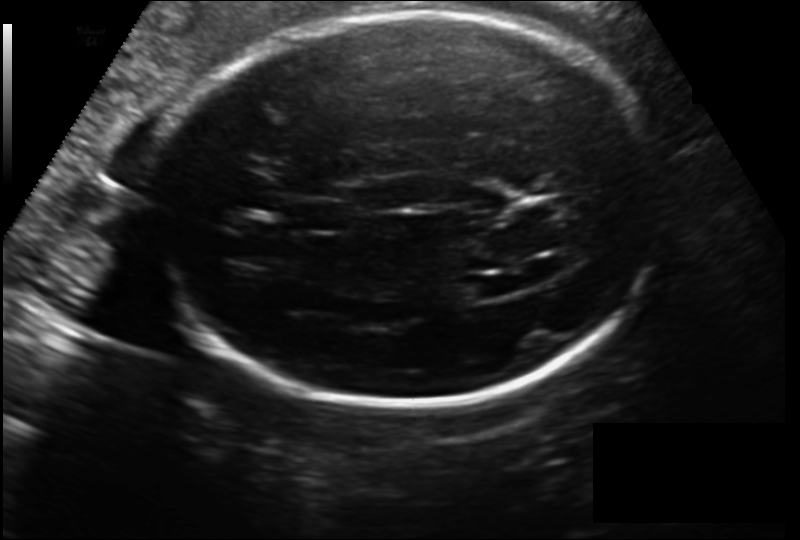
Fetal head ultrasound. Image width: 149.1 mm. Where is the fetal head?

Head bounding box: [148,14,662,405]